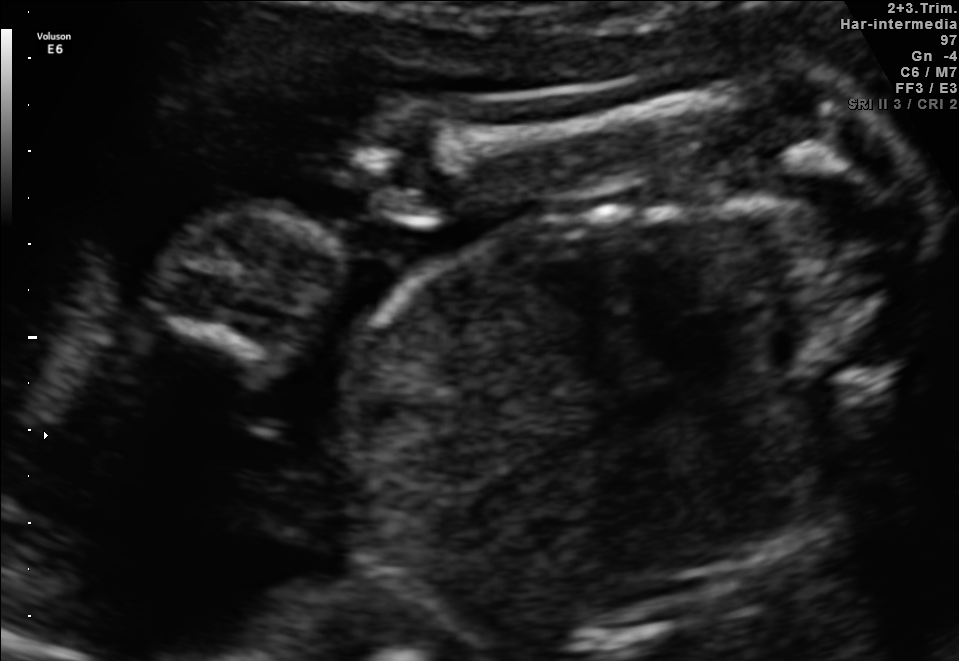
This is a 2D ultrasound frame. Does it show fetal abdomen, fetal brain, fetal femur, fetal thorax, maternal cervix, or other? If it's fetal brain and one of the three standard brain planes (trans-thalamic, trans-cerebellum, trans-ventricular), name which.

Other